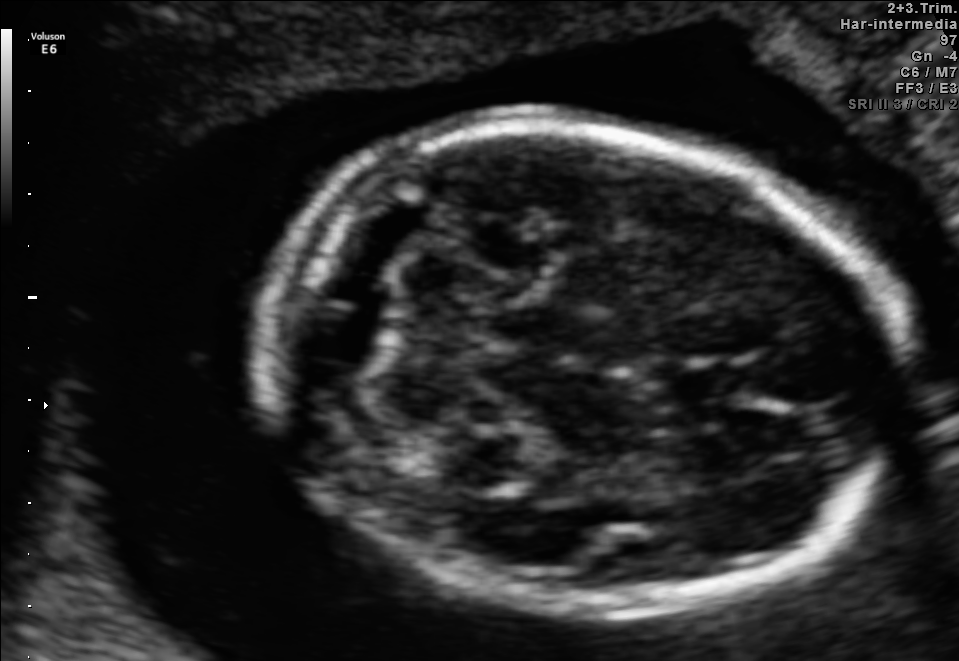
Fetal brain, trans-cerebellum plane. Where is the cavum septum pellucidum?

CSP bounding box: [663,355,752,407]